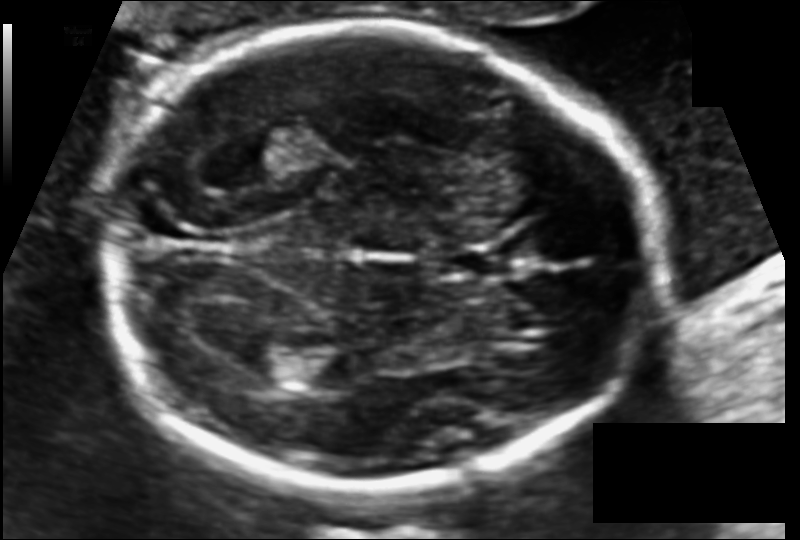
Fetal head ultrasound. Image width: 87.7 mm. Where is the cavum septum pellucidum?

CSP bounding box: [438,242,513,281]